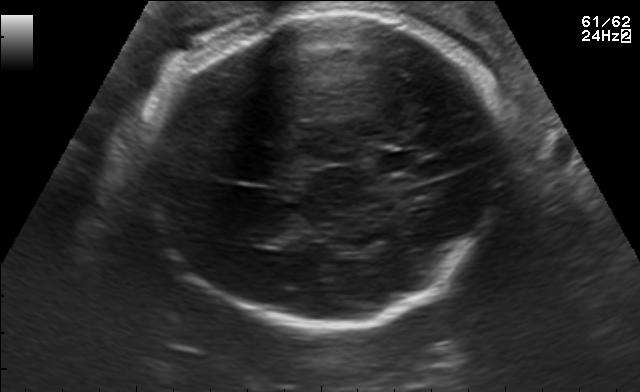
Fetal brain, trans-thalamic plane. Locate the fetal head.

Head: [131,11,506,326]